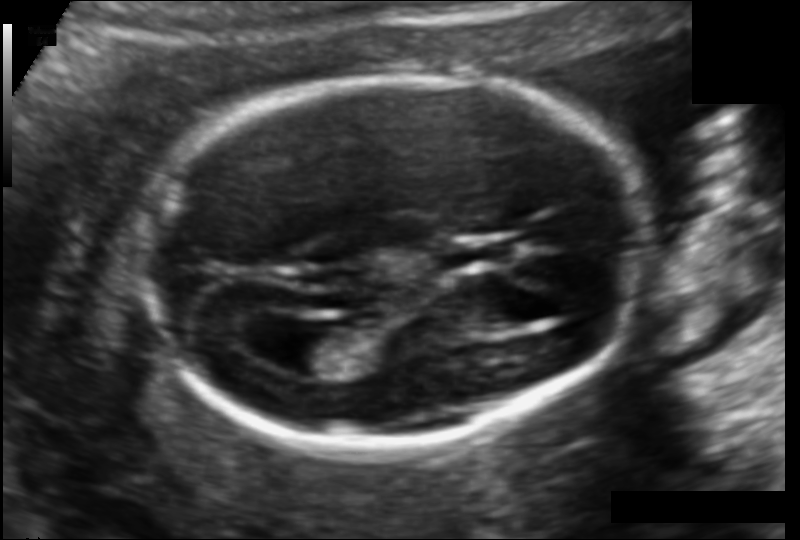
Fetal head ultrasound. Image width: 91.5 mm. Where is the lateral ventricle?

Lateral ventricle bounding box: [265,323,341,380]